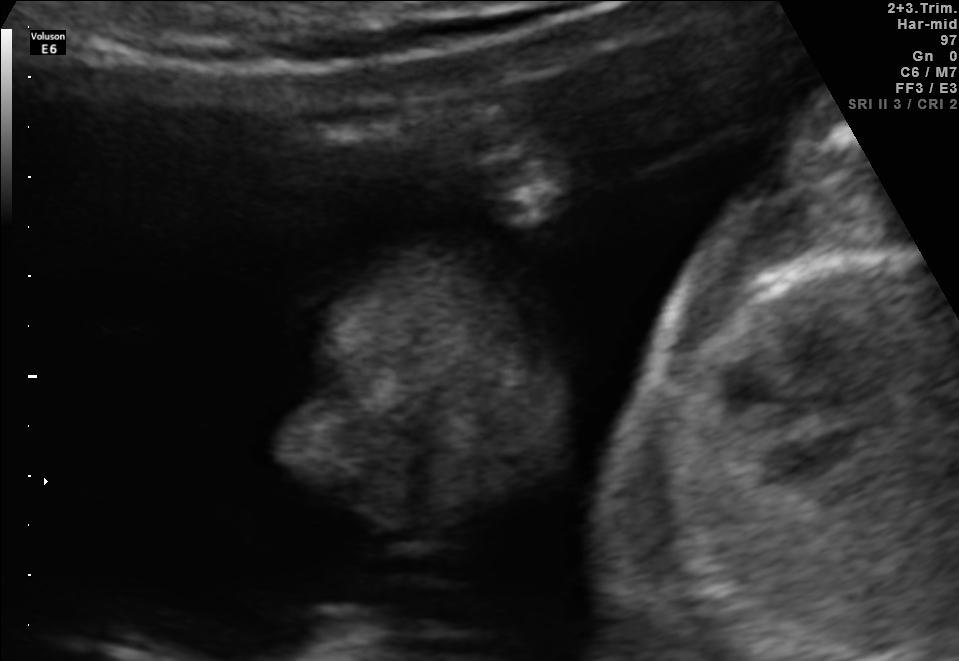
This is a 2D ultrasound frame. Does it show fetal abdomen, fetal brain, fetal femur, fetal thorax, maternal cervix, or other? If it's fetal brain and one of the three standard brain planes (trans-thalamic, trans-cerebellum, trans-ventricular), name which.

Other